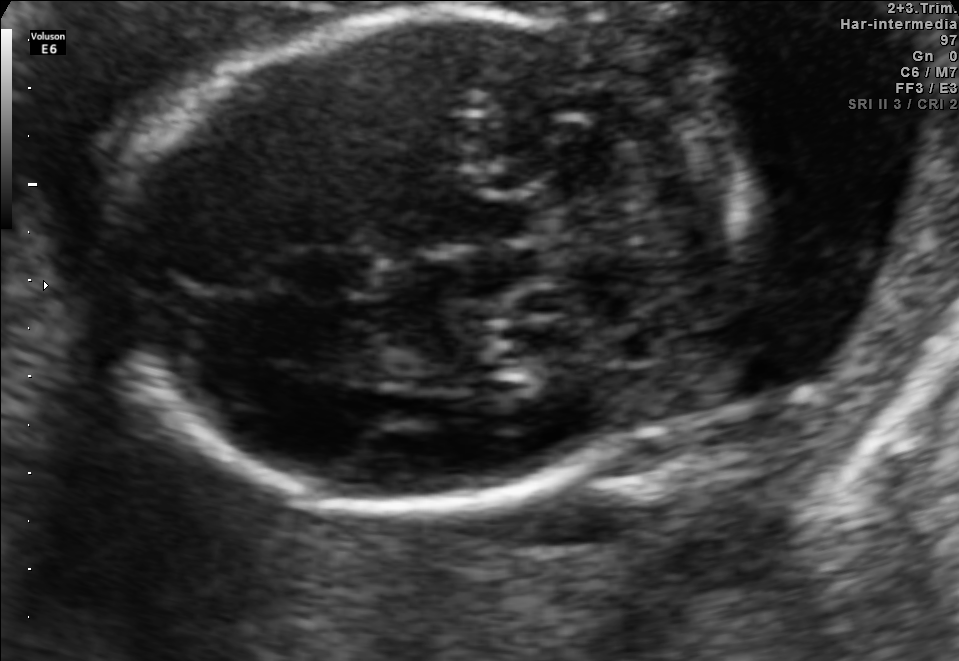
Fetal brain, trans-cerebellum plane. Locate the cavum septum pellucidum.

CSP: [289,245,380,300]